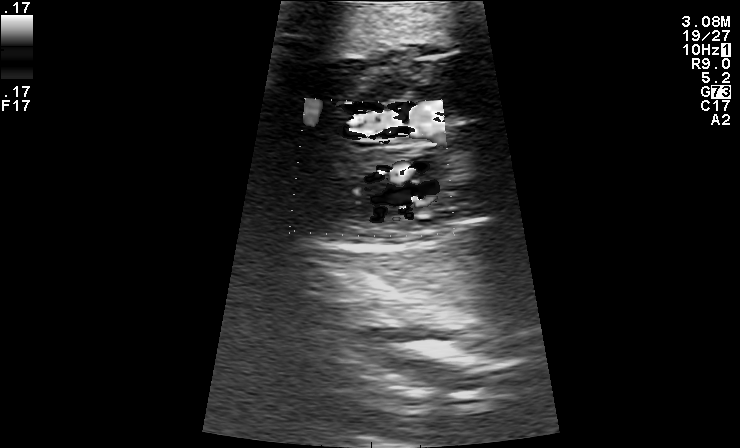
Which standard ultrasound plane is shown: fetal abdomen, fetal brain, fetal femur, fetal thorax, maternal cervix, or other? If it's fetal brain and one of the three standard brain planes (trans-thalamic, trans-cerebellum, trans-ventricular), name which.

Other